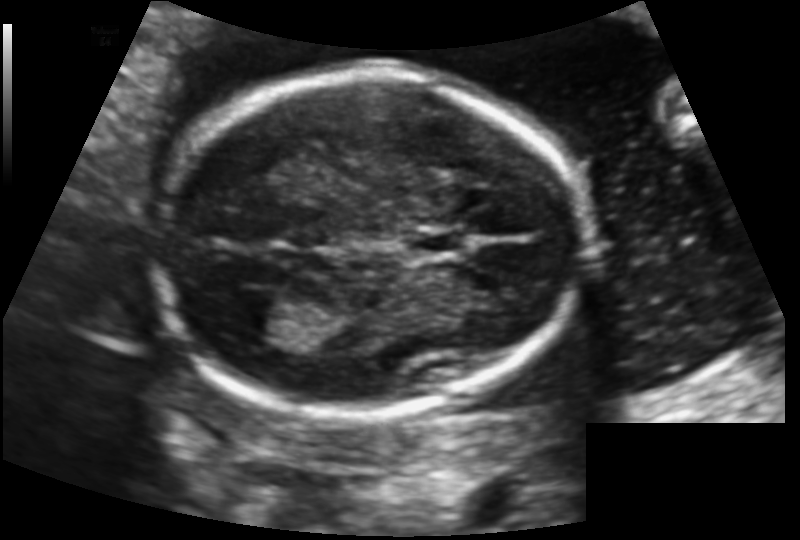
Fetal head ultrasound. Image width: 103.6 mm. Locate the cavum septum pellucidum.

CSP: [402,228,469,260]